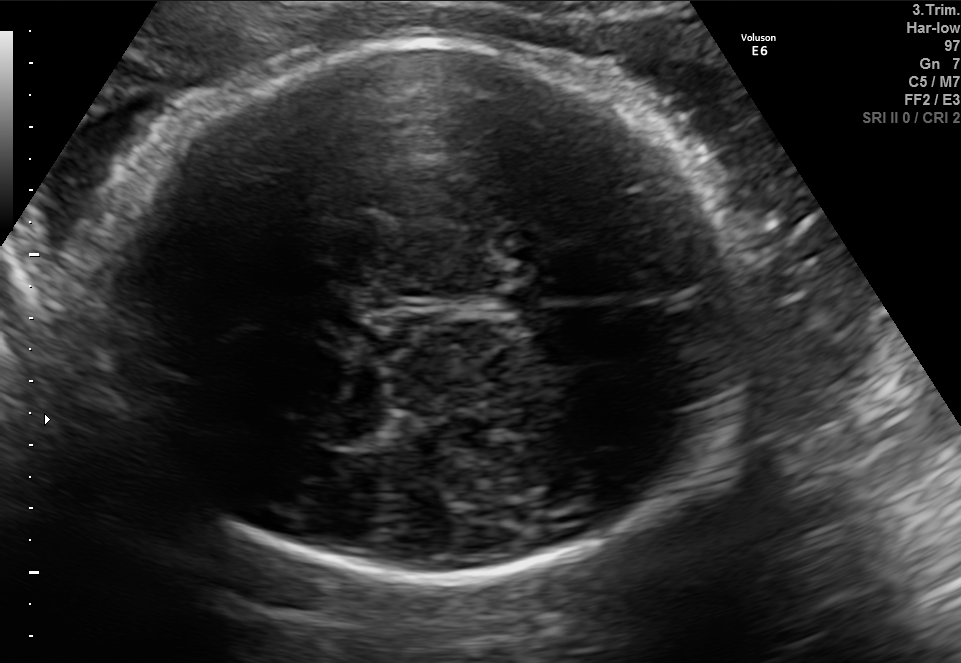
Fetal brain, trans-thalamic plane. Give [x1,y1,x2,y2] bounding boxes for each visible structure among: fetal head, CSP, LV.

Head: [89,44,746,577]